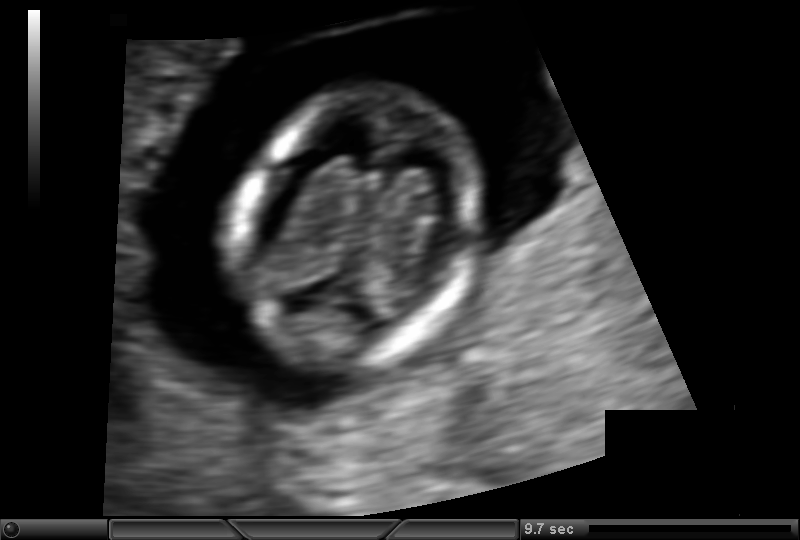
In this fetal head ultrasound, give the bounding box of the fetal head. Image width: 73.8 mm.

[229,84,489,376]